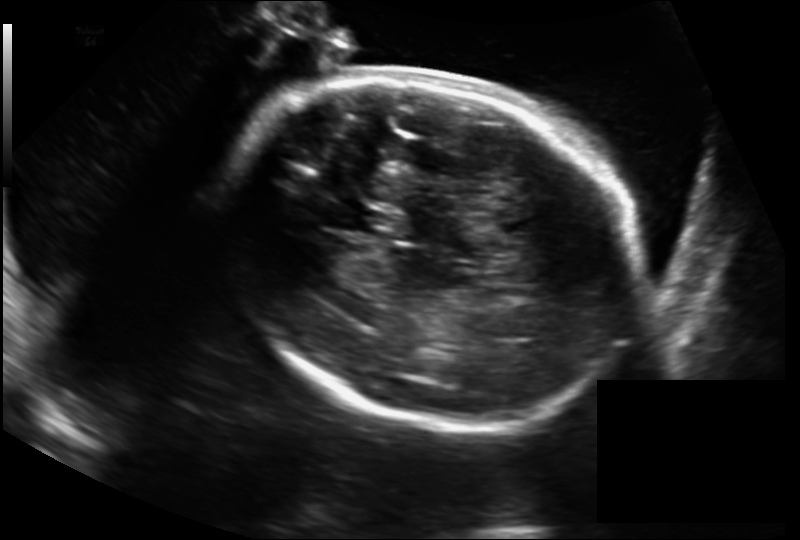
What is the fetal head circumference? Image width is 169.0 mm.

260.8 mm